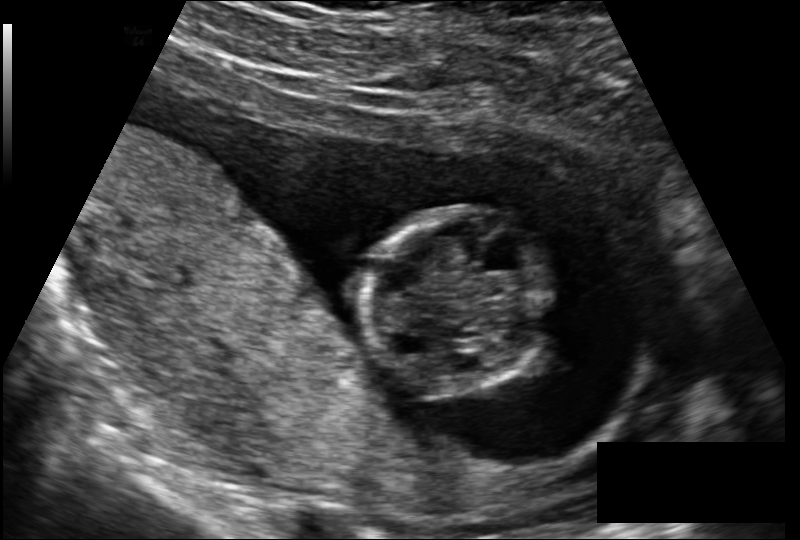
Fetal head ultrasound. Image width: 105.1 mm. Where is the fetal head?

Head bounding box: [360,208,552,395]